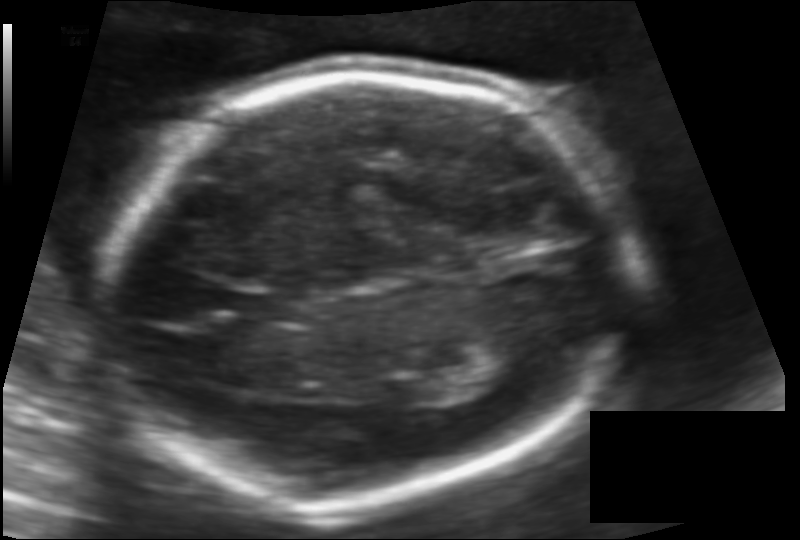
Fetal head ultrasound. Image width: 93.5 mm. Where is the fetal head?

Head bounding box: [101,74,624,498]